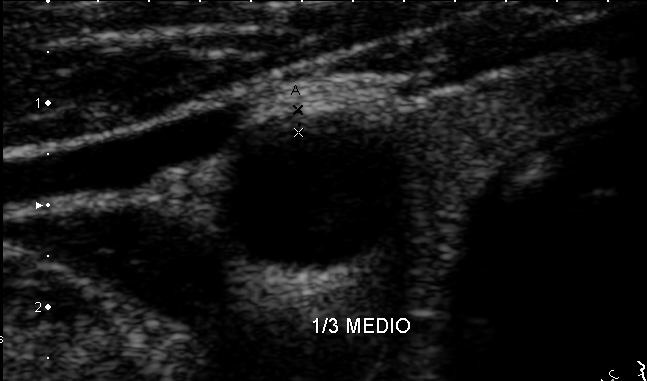
Identify the standard plane in this ultrasound image: fetal abdomen, fetal brain, fetal femur, fetal thorax, maternal cervix, or other. If it's fetal brain and one of the three standard brain planes (trans-thalamic, trans-cerebellum, trans-ventricular), name which.

Other